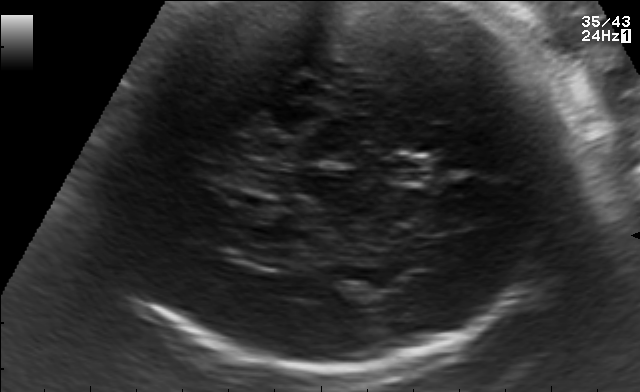
Fetal brain, trans-thalamic plane. Locate the cavum septum pellucidum (CSP) and lateral ventricle (LV), if visible. Give bounding boxes as [x1,y1,x2,y2].

CSP: [386,158,431,182]